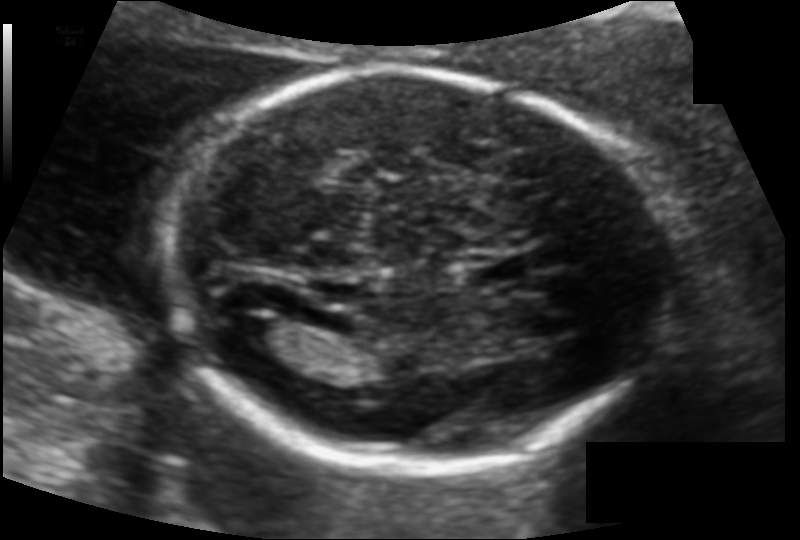
Fetal head ultrasound. Image width: 91.9 mm. Where is the lateral ventricle?

Lateral ventricle bounding box: [227,314,285,350]